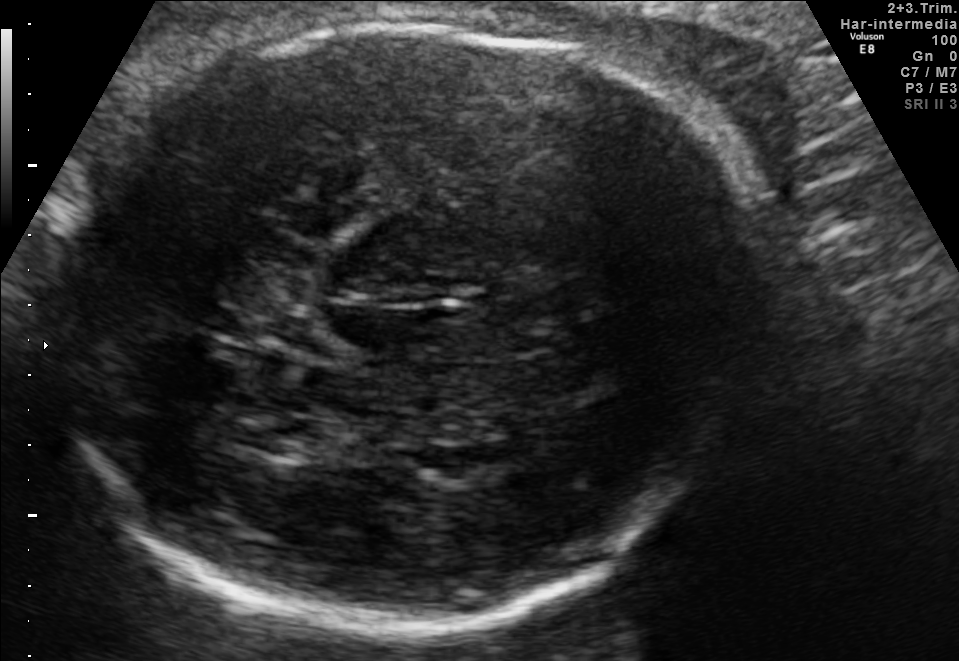
Fetal brain, trans-thalamic plane. Locate the fetal head and, if visible, the cavum septum pellucidum (CSP) and lateral ventricle (LV). Give bounding boxes as [x1,y1,x2,y2].

Head: [49,21,766,626]
Lateral ventricle: [238,404,327,464]